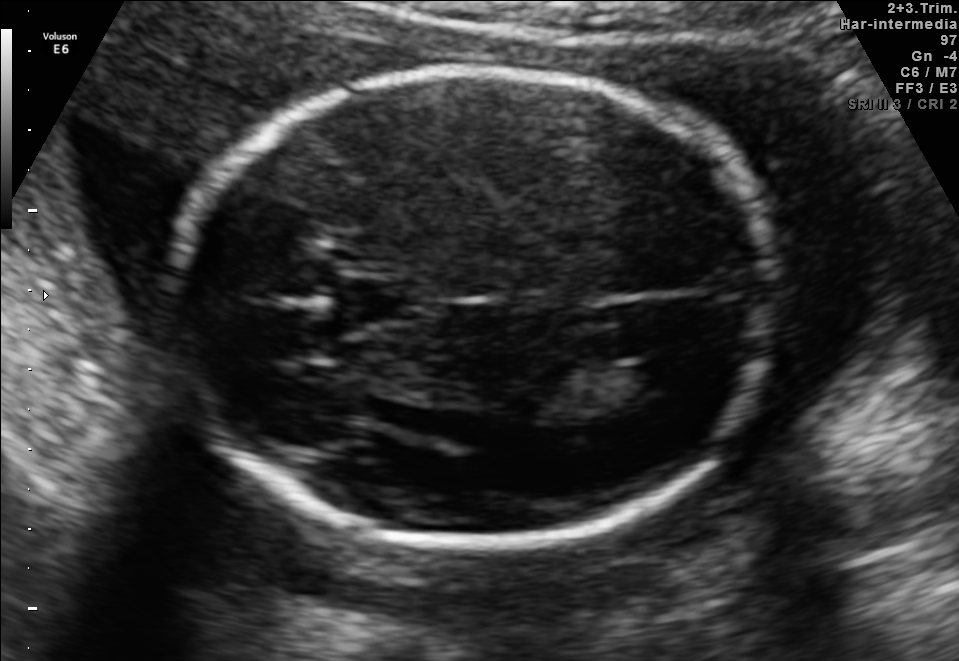
Fetal brain, trans-ventricular plane. Locate the lateral ventricle.

Lateral ventricle: [619,353,690,403]